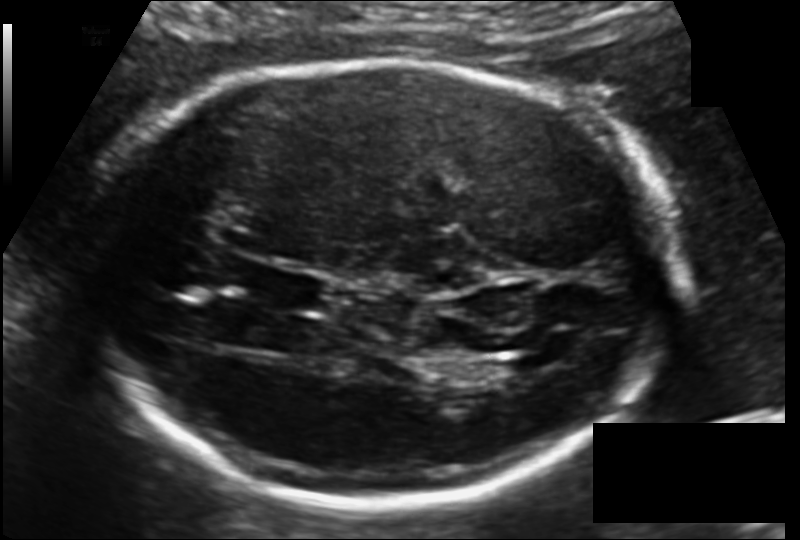
Fetal head ultrasound. Image width: 107.8 mm. Locate the cavum septum pellucidum.

CSP: [254,264,326,315]